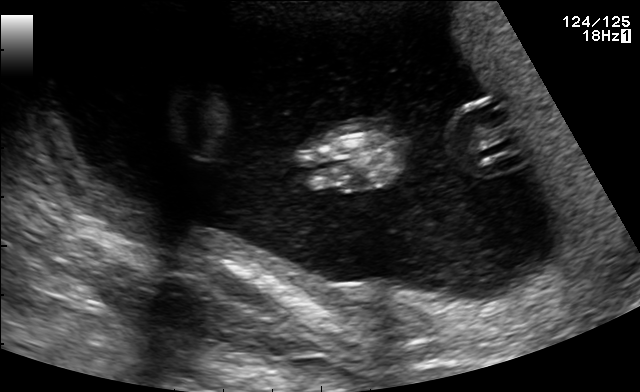
Which standard ultrasound plane is shown: fetal abdomen, fetal brain, fetal femur, fetal thorax, maternal cervix, or other? If it's fetal brain and one of the three standard brain planes (trans-thalamic, trans-cerebellum, trans-ventricular), name which.

Other